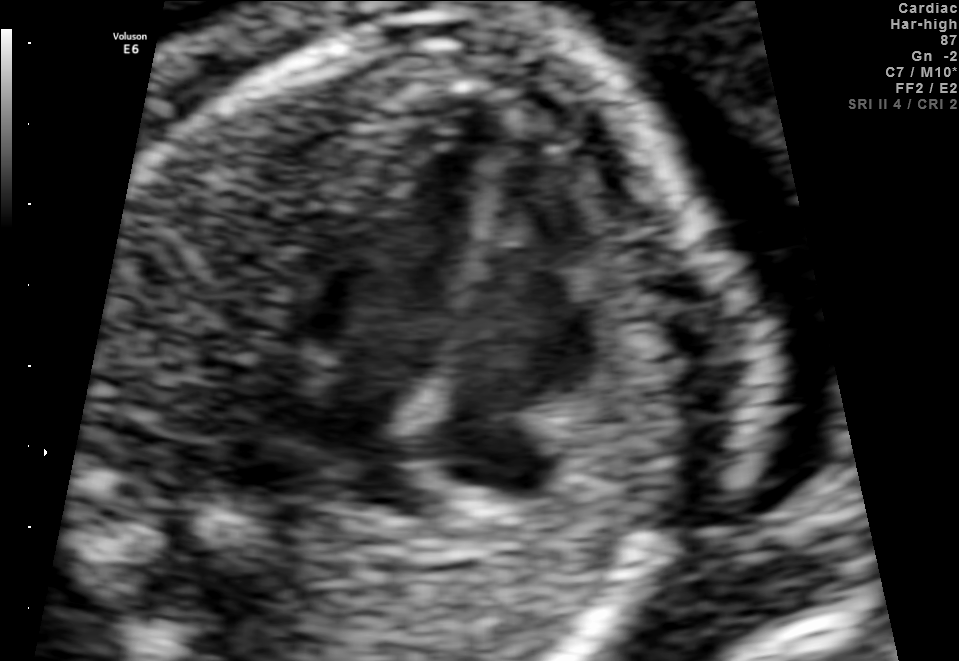
This is a 2D ultrasound frame. Does it show fetal abdomen, fetal brain, fetal femur, fetal thorax, maternal cervix, or other? If it's fetal brain and one of the three standard brain planes (trans-thalamic, trans-cerebellum, trans-ventricular), name which.

Fetal thorax